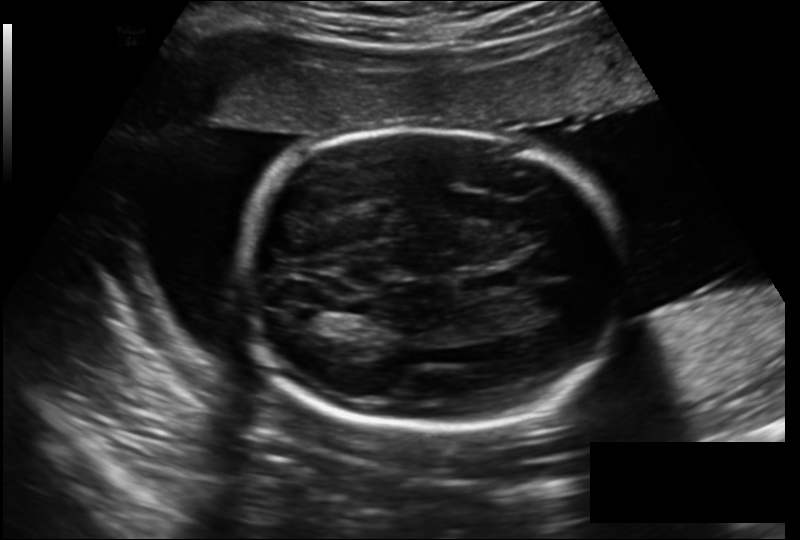
Fetal head ultrasound. Image width: 164.7 mm. Give [x1,y1,x2,y2] bounding boxes for each visible structure among: fetal head, CSP, LV.

Head: [239,128,626,430]
CSP: [458,270,513,295]
Lateral ventricle: [283,305,323,332]